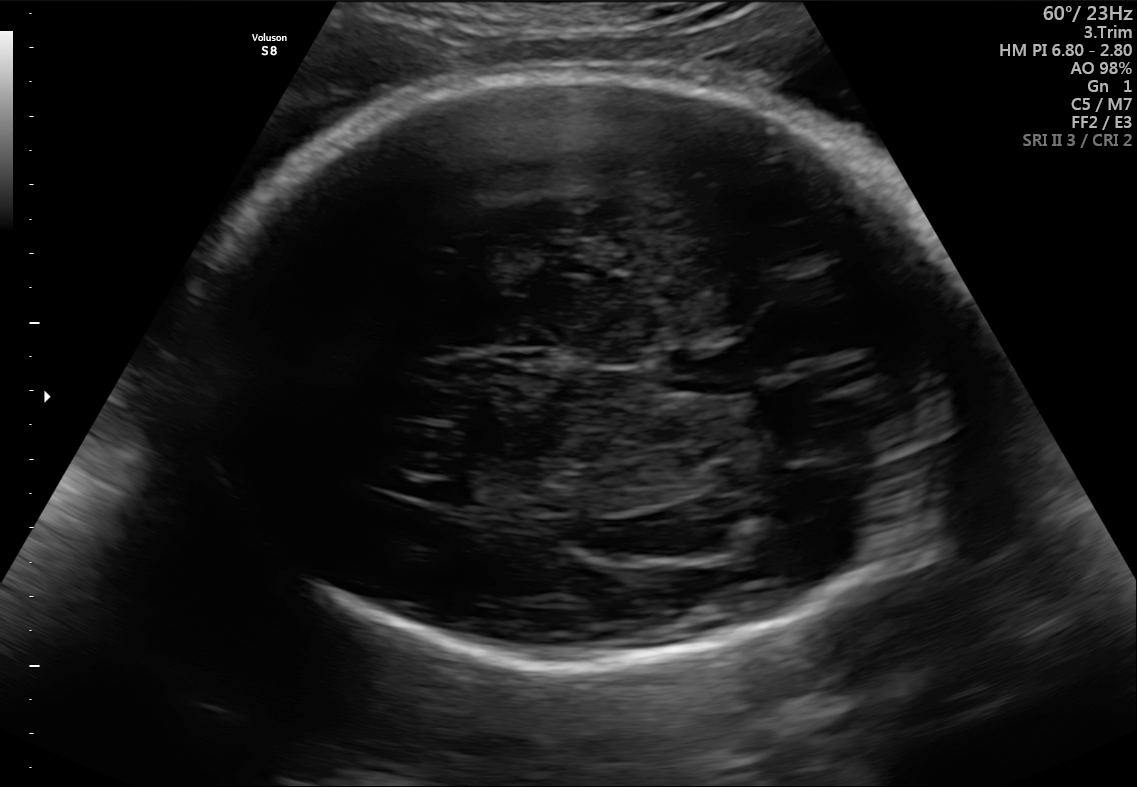
Classify this ultrasound image as one of these — fetal abdomen, fetal brain, fetal femur, fetal thorax, maternal cervix, or other. If it's fetal brain and one of the three standard brain planes (trans-thalamic, trans-cerebellum, trans-ventricular), name which.

Fetal brain (trans-thalamic plane)